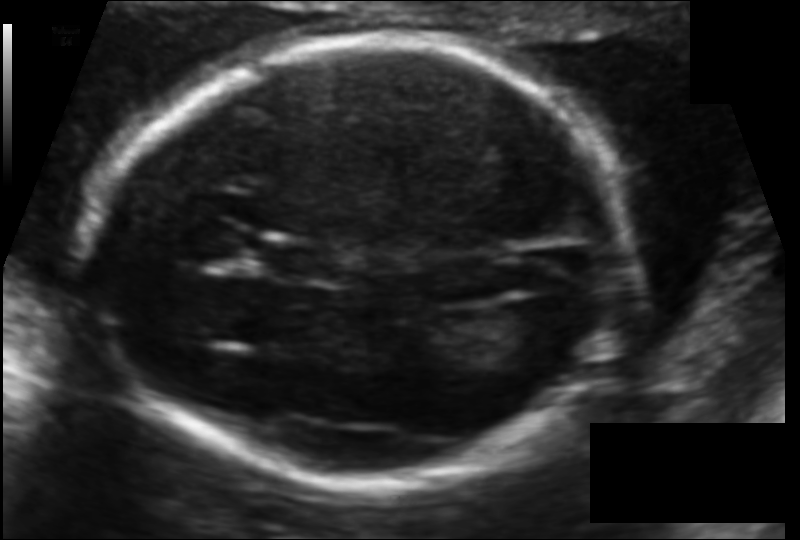
From this fetal ultrasound, estimate the head circumference (image width 85.1 mm).

Head circumference: 171.3 mm.